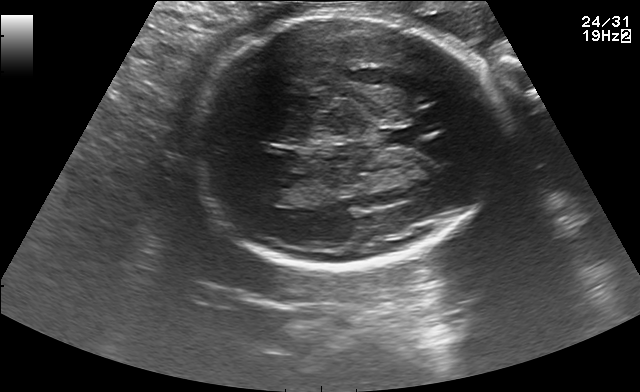
Fetal brain, trans-thalamic plane. Where is the lateral ventricle?

Lateral ventricle bounding box: [253,179,301,207]